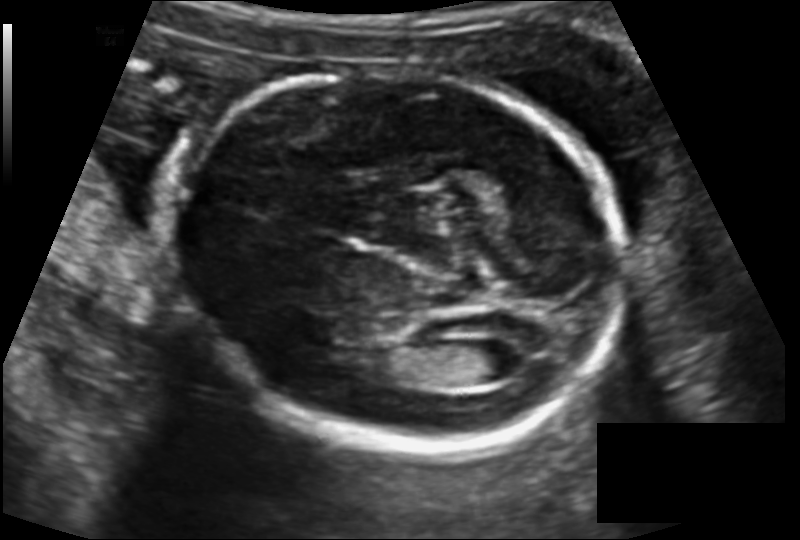
Fetal head ultrasound. Image width: 103.4 mm. Give [x1,y1,x2,y2] bounding boxes for each visible structure among: fetal head, CSP, LV.

Head: [168,72,632,450]
Lateral ventricle: [463,336,527,386]